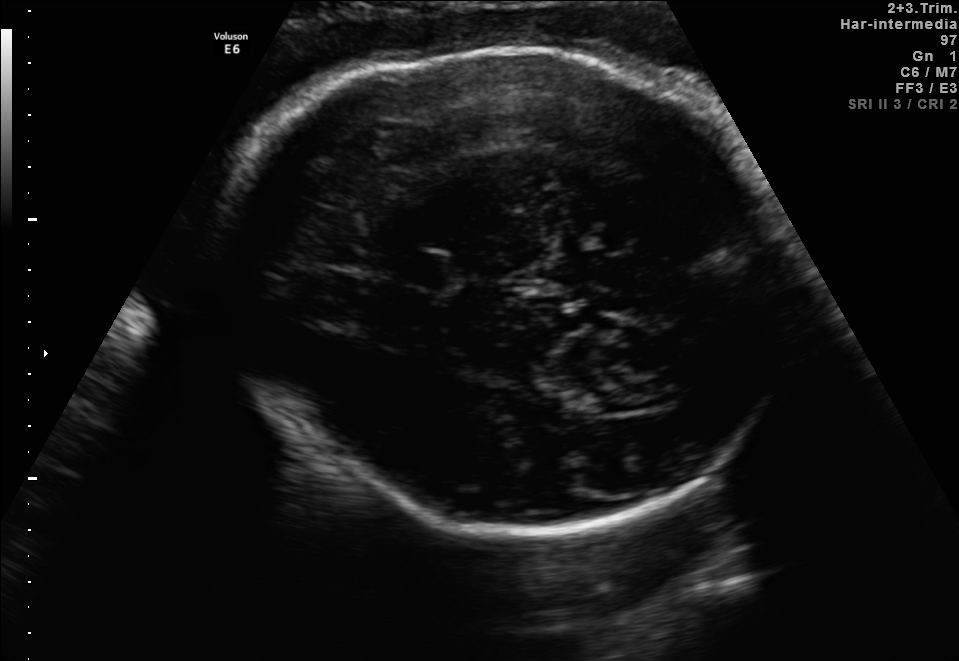
Fetal brain, trans-thalamic plane. Locate the lateral ventricle.

Lateral ventricle: [584,378,671,419]